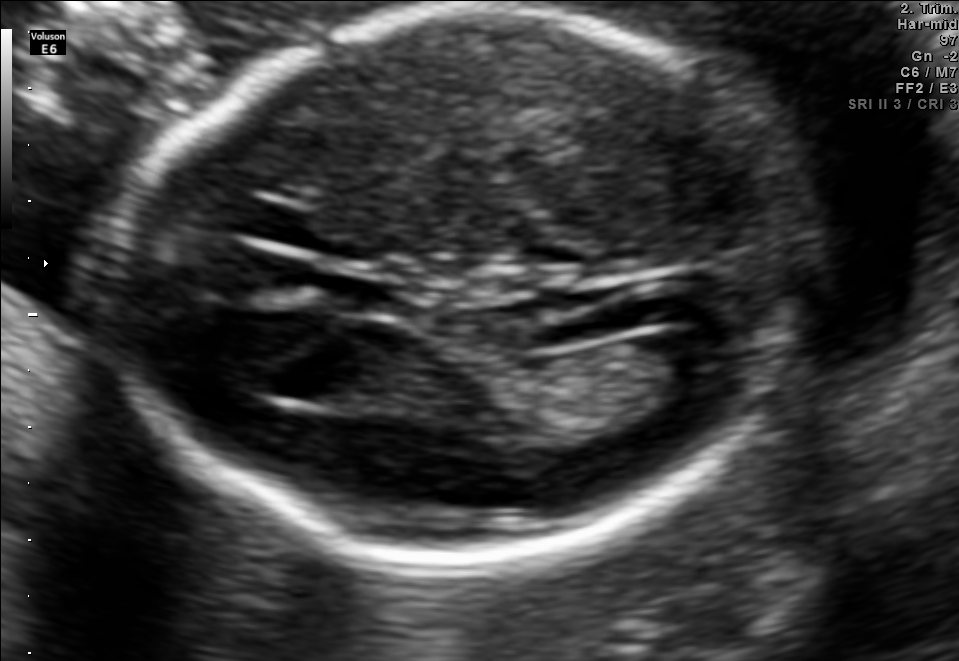
In this fetal brain, trans-ventricular plane, give the bounding box of the fetal head.

[101,4,828,565]